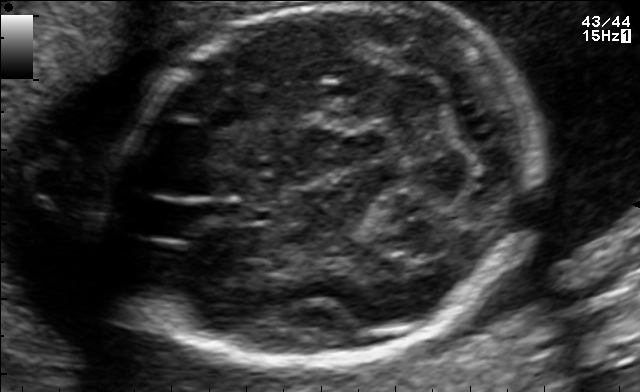
In this fetal brain, trans-cerebellum plane, give bounding boxes for the head outline, cavum septum pellucidum (CSP), and lateral ventricle (LV), where visible.

Head: [111,3,545,364]